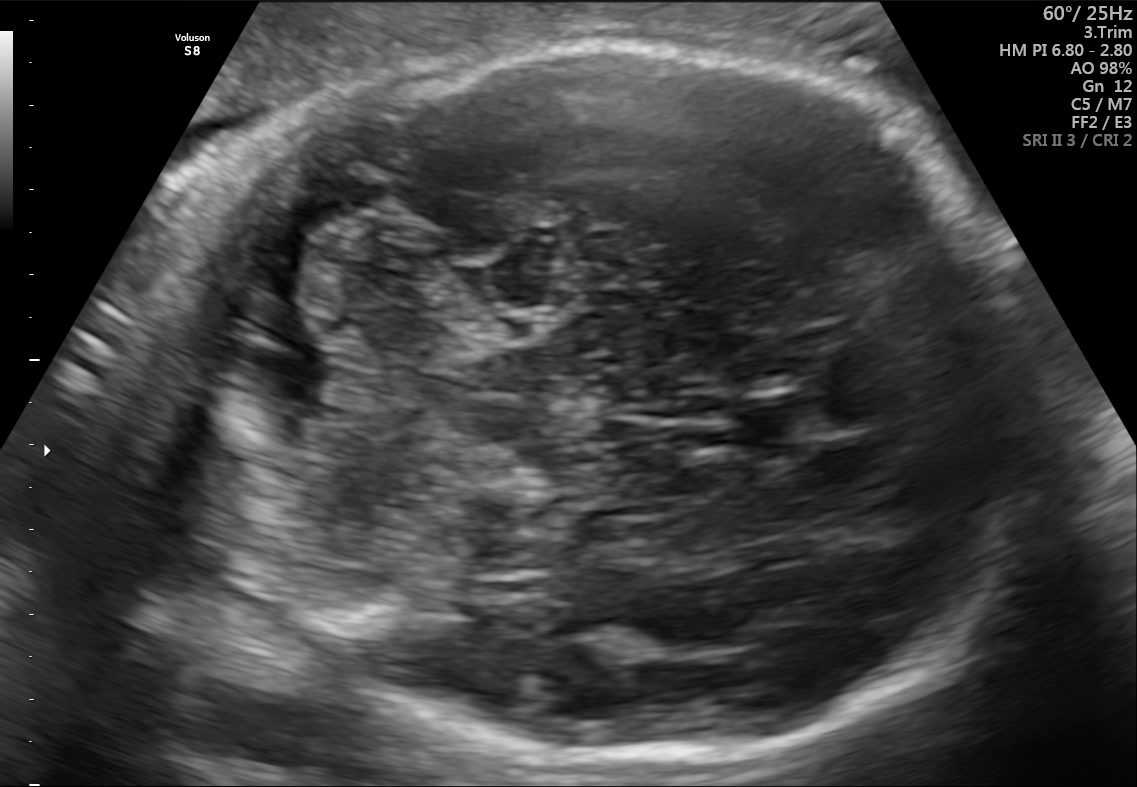
Fetal brain, trans-cerebellum plane. Locate the fetal head and, if visible, the cavum septum pellucidum (CSP) and lateral ventricle (LV). Give bounding boxes as [x1,y1,x2,y2].

Head: [145,42,1049,760]
CSP: [732,386,832,461]